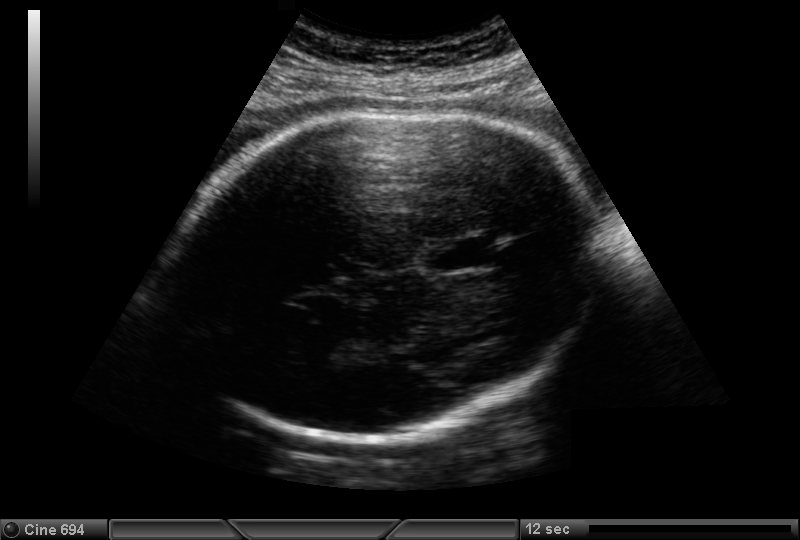
Fetal head ultrasound. Image width: 176.7 mm. Locate the cavum septum pellucidum.

CSP: [422,231,496,279]